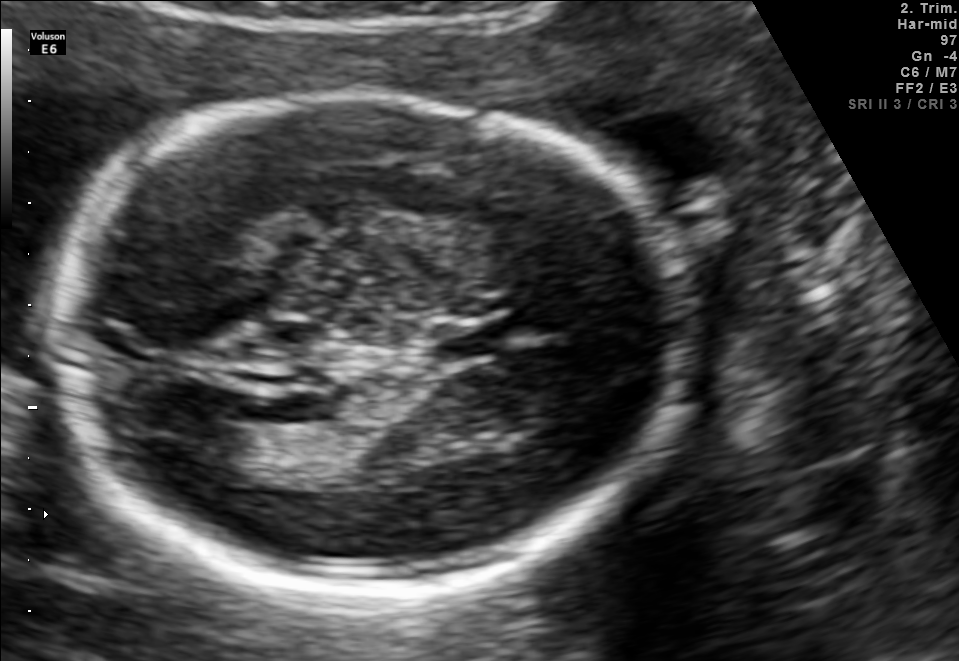
Fetal brain, trans-thalamic plane. Give [x1,y1,x2,y2] bounding boxes for each visible structure among: fetal head, CSP, LV.

Head: [58,95,681,592]
CSP: [431,320,499,363]
Lateral ventricle: [173,424,257,485]